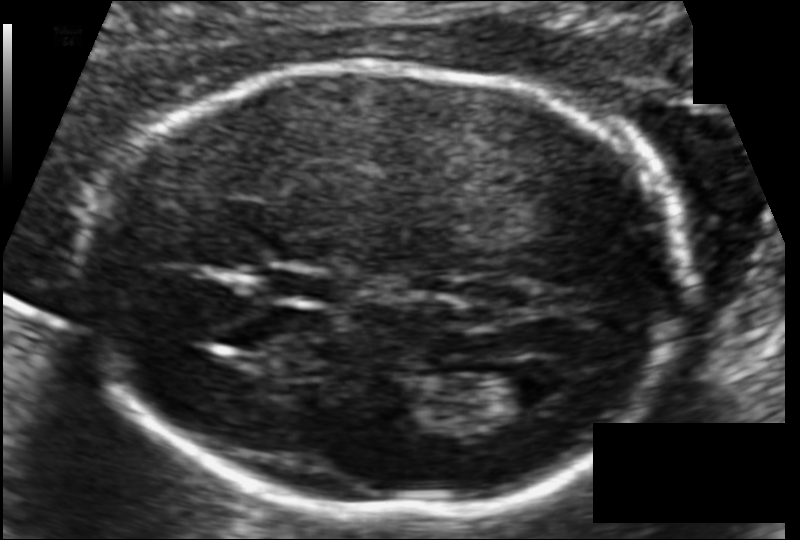
From this fetal ultrasound, estimate the head circumference (image width 81.8 mm).

Head circumference: 173.3 mm.